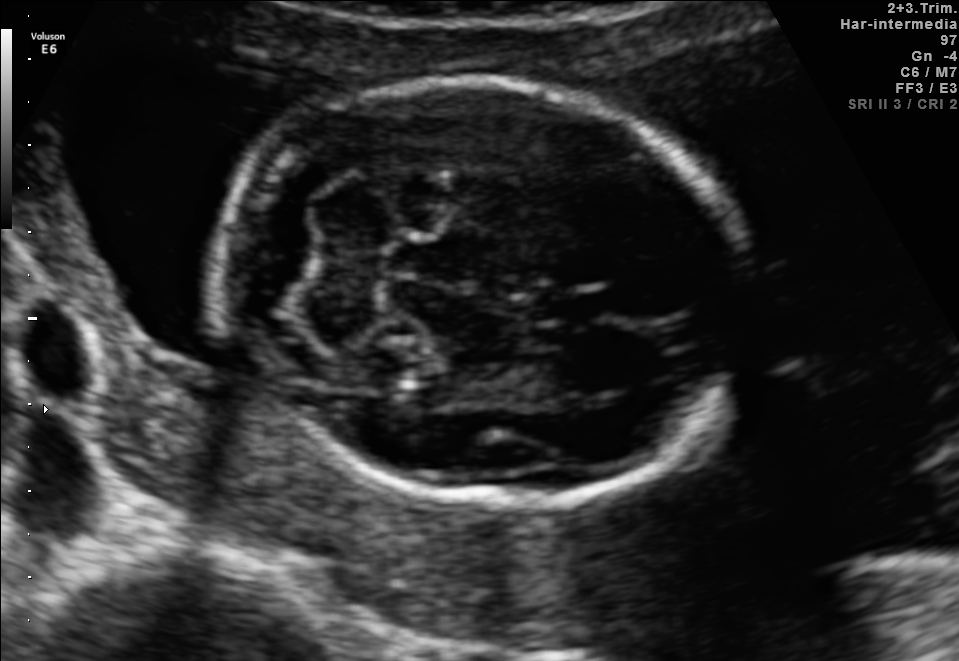
Fetal brain, trans-cerebellum plane. Locate the fetal head and, if visible, the cavum septum pellucidum (CSP) and lateral ventricle (LV). Give bounding boxes as [x1,y1,x2,y2].

Head: [213,80,746,501]
CSP: [536,287,603,328]